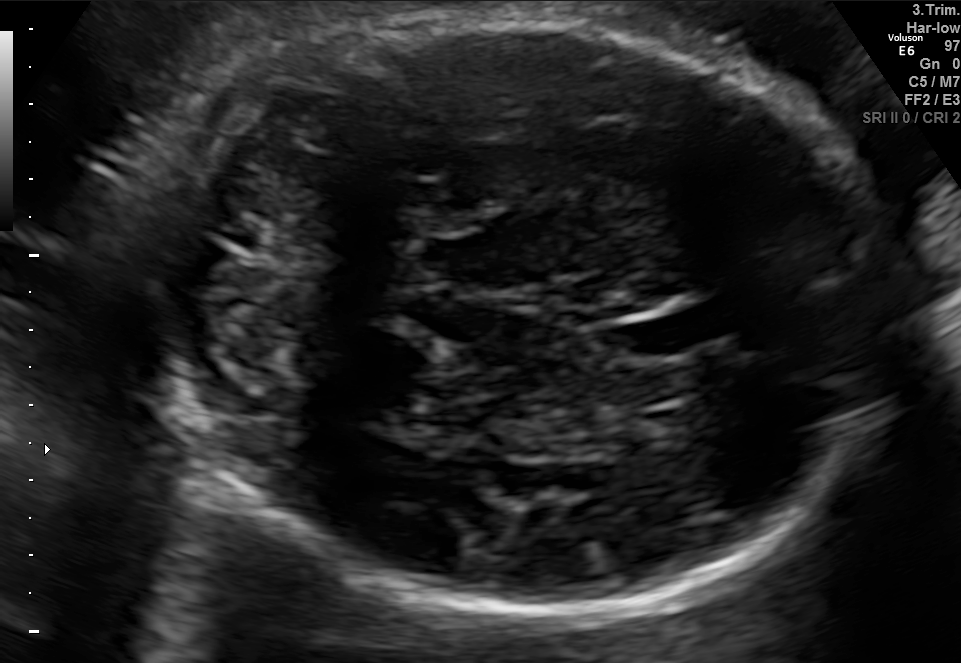
In this fetal brain, trans-cerebellum plane, give the bounding box of the cavum septum pellucidum.

[596,306,694,372]